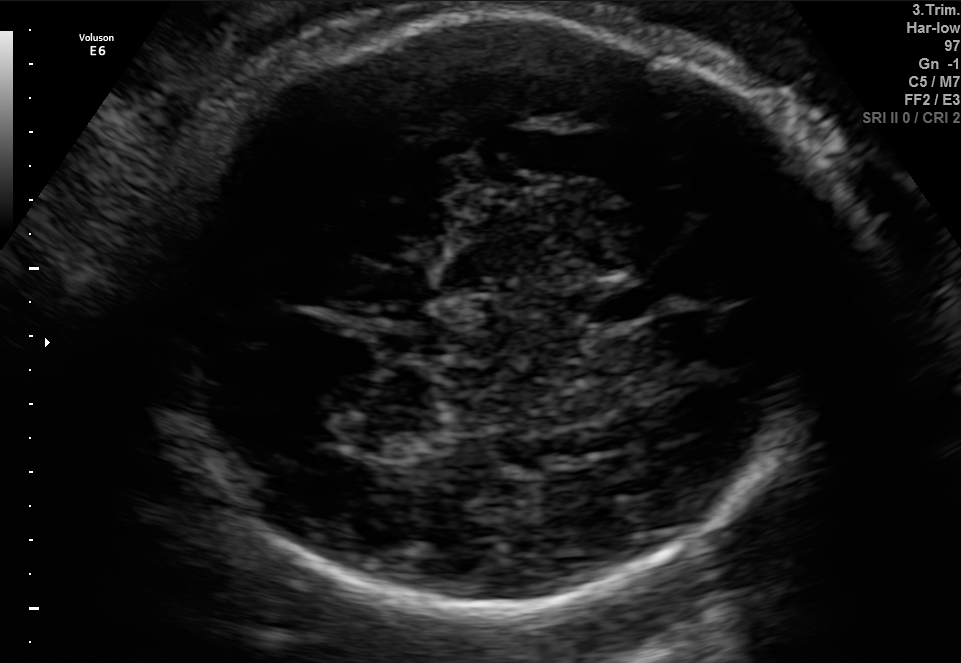
Fetal brain, trans-thalamic plane. Locate the cavum septum pellucidum.

CSP: [578,281,657,336]